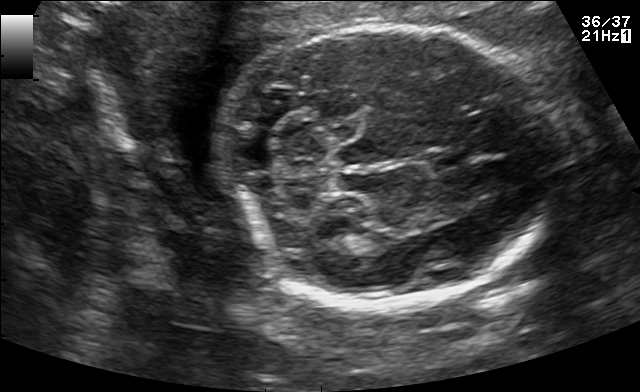
Fetal brain, trans-cerebellum plane. Where is the fetal head?

Head bounding box: [220,25,558,305]